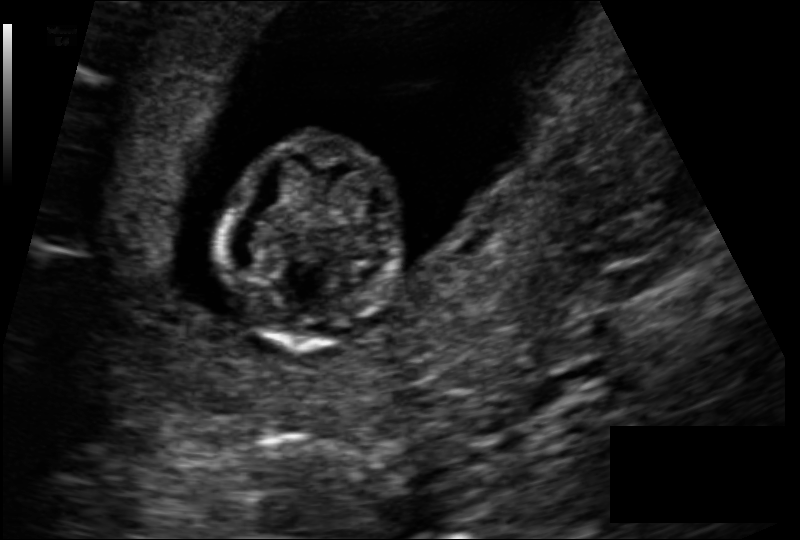
Estimate the fetal head circumference from this 2D ultrasound.

Head circumference: 75.2 mm (image width 90.6 mm).